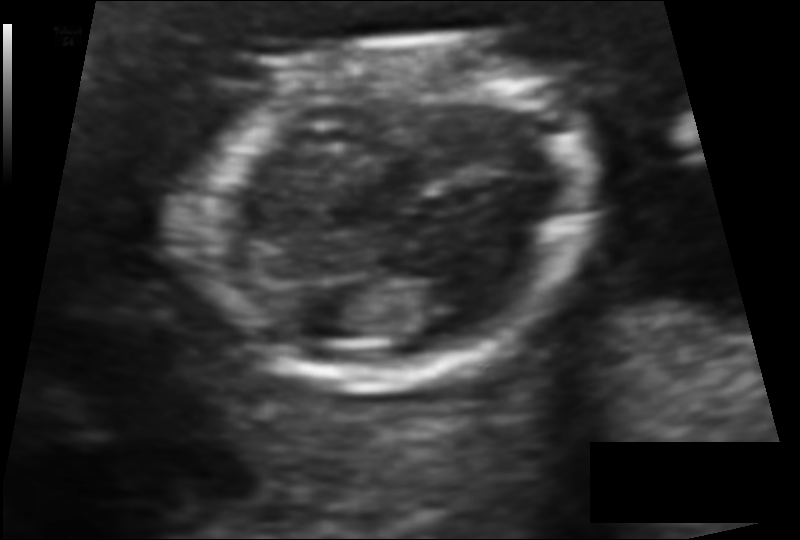
From this fetal ultrasound, estimate the head circumference (image width 72.9 mm).

Head circumference: 108.2 mm.